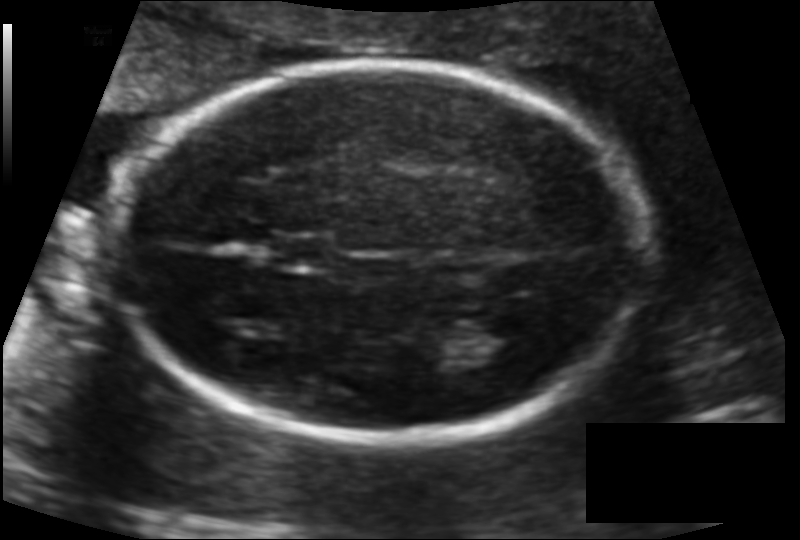
Fetal head ultrasound. Image width: 91.7 mm. Locate the cavum septum pellucidum.

CSP: [275,234,334,270]